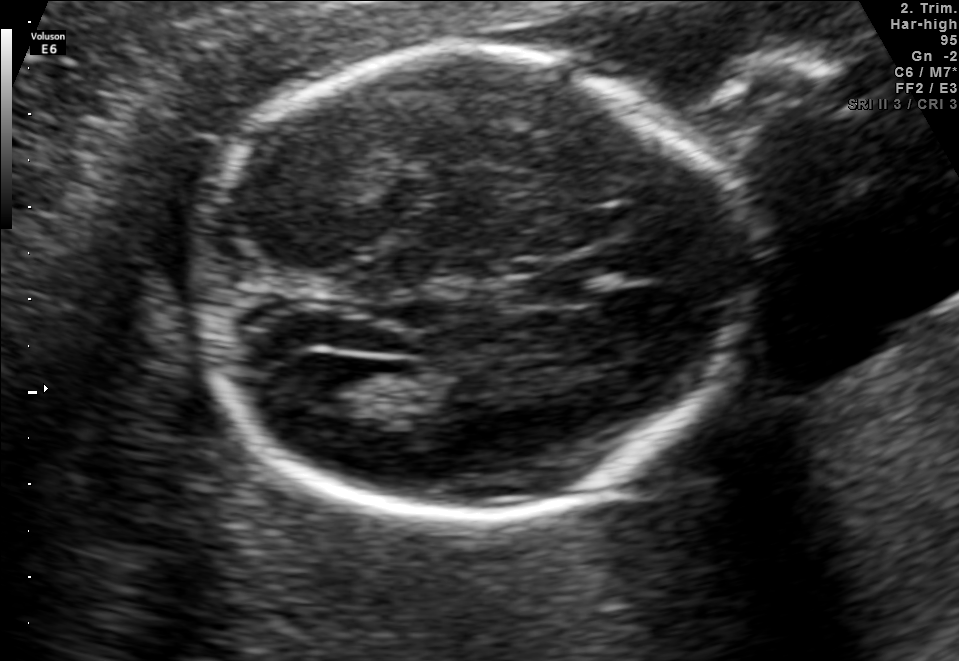
Fetal brain, trans-ventricular plane. Where is the cavum septum pellucidum?

CSP bounding box: [501,274,589,305]